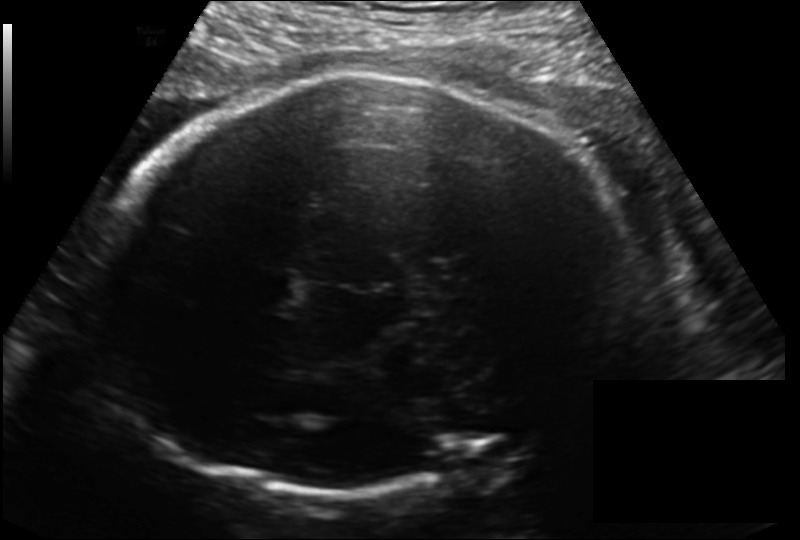
Measure the fetal head circumference shown in this ultrasound image. Image width: 158.6 mm.

Head circumference: 300.4 mm.